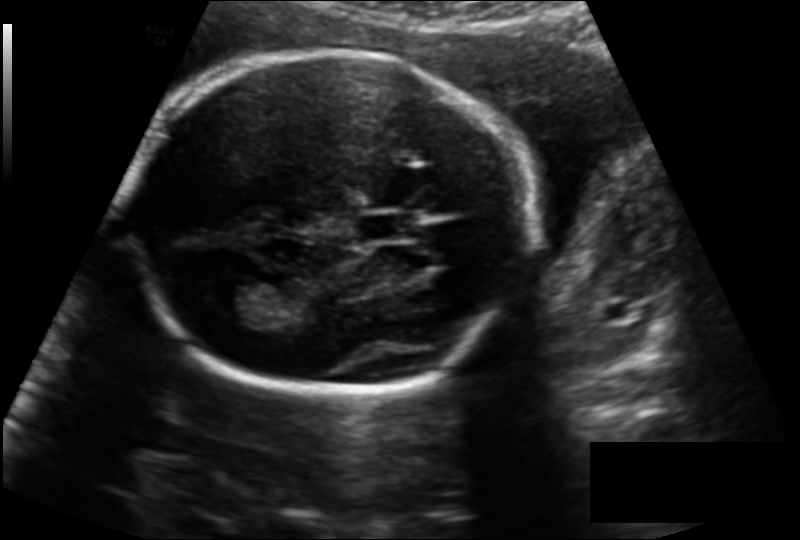
Fetal head ultrasound. Image width: 122.1 mm. Locate the cavum septum pellucidum.

CSP: [356,210,415,245]